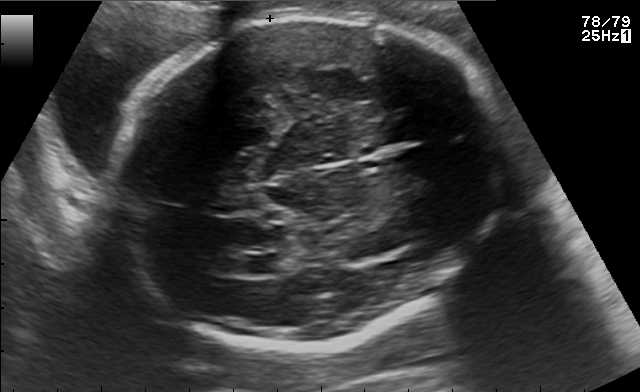
Identify the standard plane in this ultrasound image: fetal abdomen, fetal brain, fetal femur, fetal thorax, maternal cervix, or other. If it's fetal brain and one of the three standard brain planes (trans-thalamic, trans-cerebellum, trans-ventricular), name which.

Fetal brain (trans-ventricular plane)